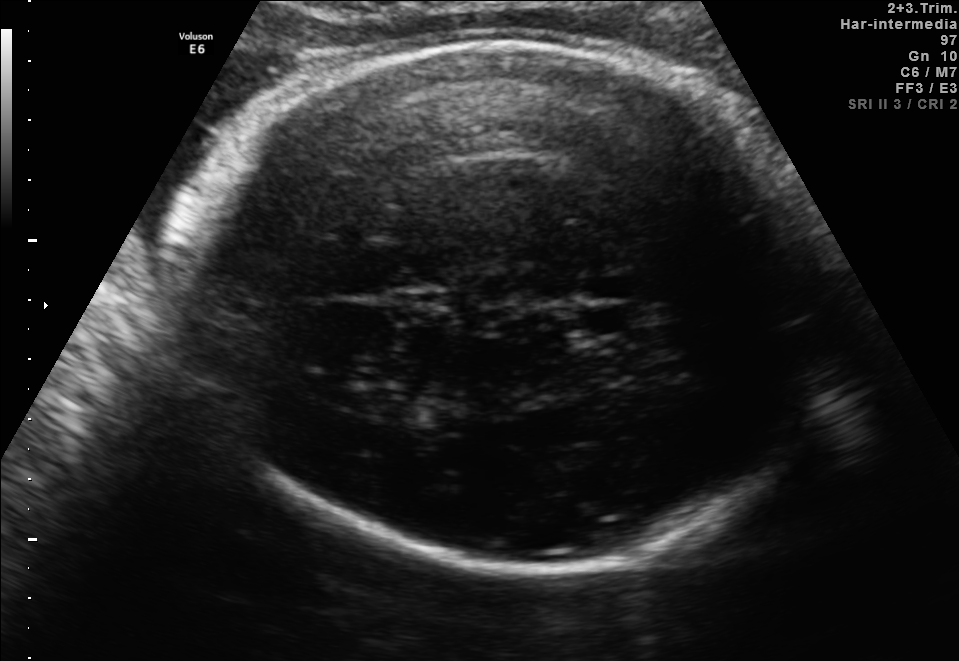
Fetal brain, trans-thalamic plane. Where is the cavum septum pellucidum?

CSP bounding box: [580,304,629,337]